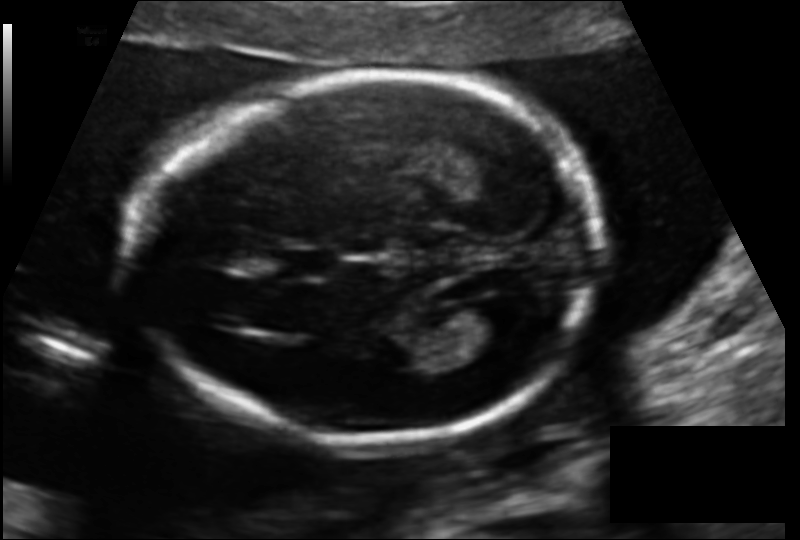
From this fetal ultrasound, estimate the head circumference (image width 100.2 mm).

Head circumference: 171.6 mm.